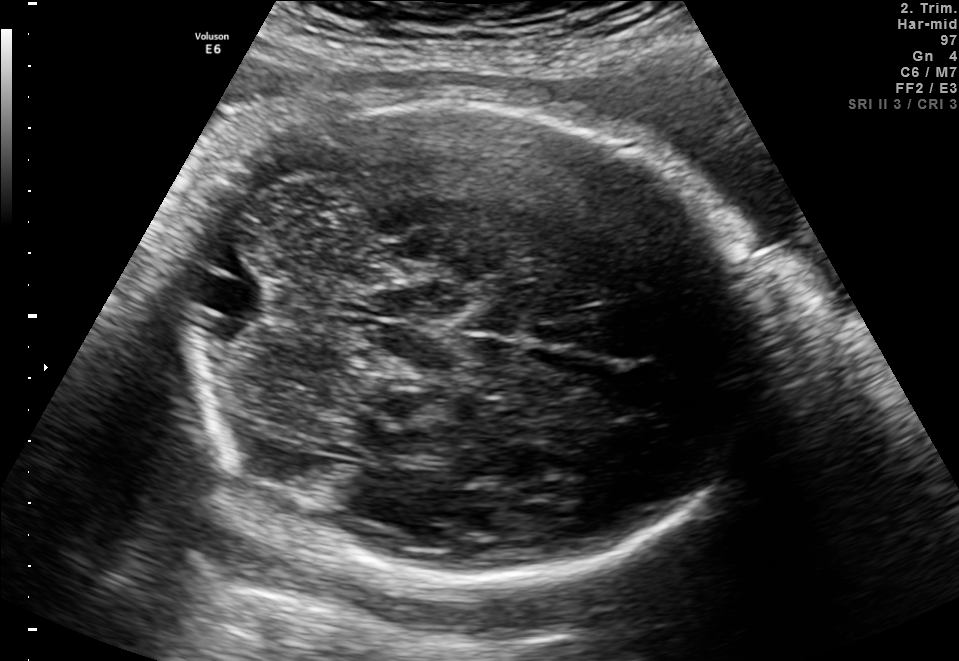
Fetal brain, trans-cerebellum plane. Locate the fetal head.

Head: [167,98,762,575]